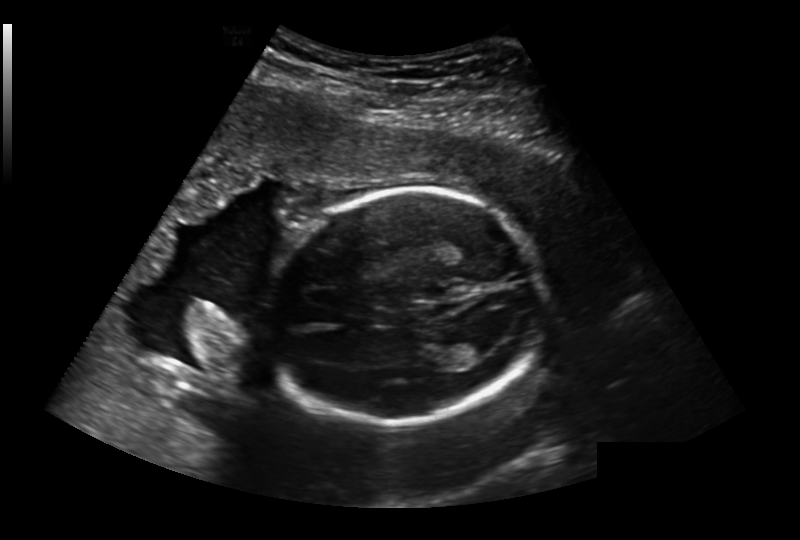
In this fetal head ultrasound, give the bounding box of the lateral ventricle. Image width: 188.7 mm.

[444,323,499,370]